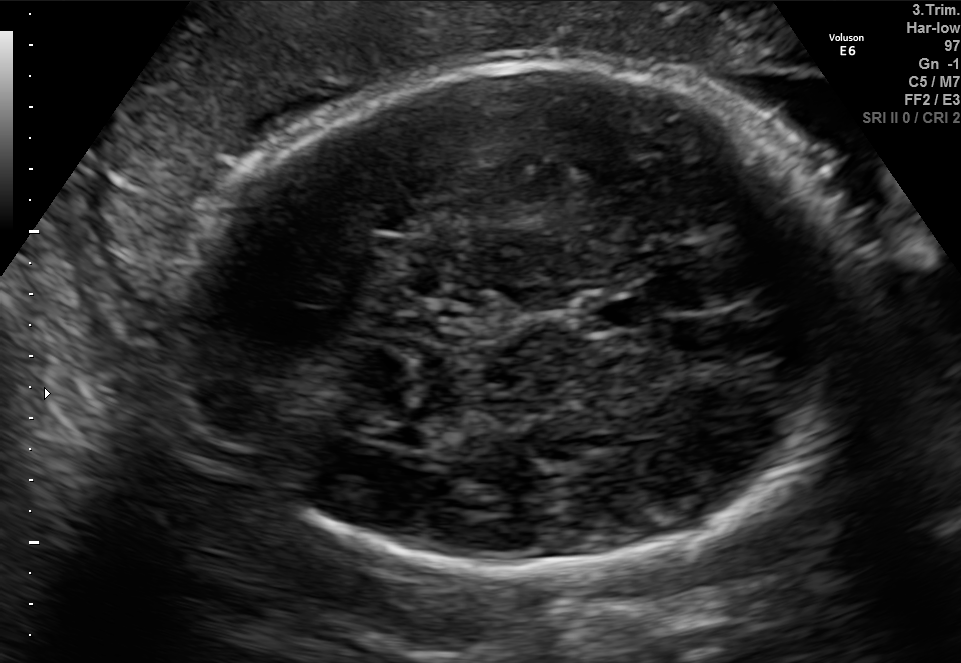
Fetal brain, trans-thalamic plane. Locate the fetal head.

Head: [191,57,862,574]